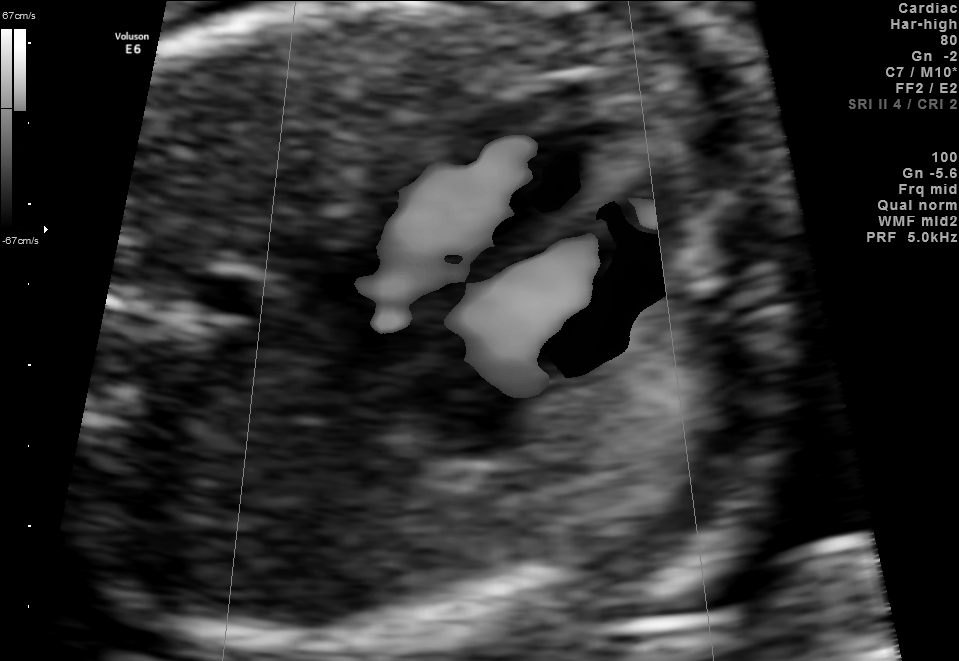
Which standard ultrasound plane is shown: fetal abdomen, fetal brain, fetal femur, fetal thorax, maternal cervix, or other? If it's fetal brain and one of the three standard brain planes (trans-thalamic, trans-cerebellum, trans-ventricular), name which.

Other